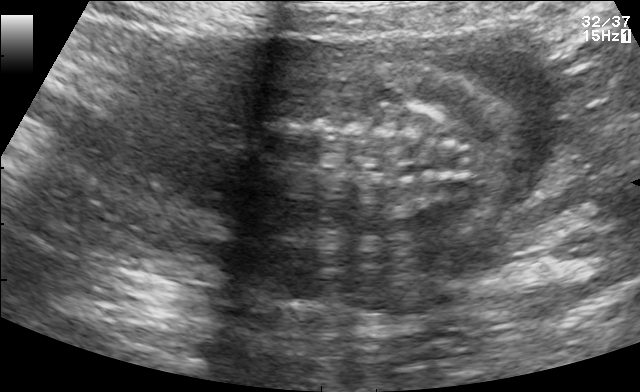
Which standard ultrasound plane is shown: fetal abdomen, fetal brain, fetal femur, fetal thorax, maternal cervix, or other? If it's fetal brain and one of the three standard brain planes (trans-thalamic, trans-cerebellum, trans-ventricular), name which.

Other